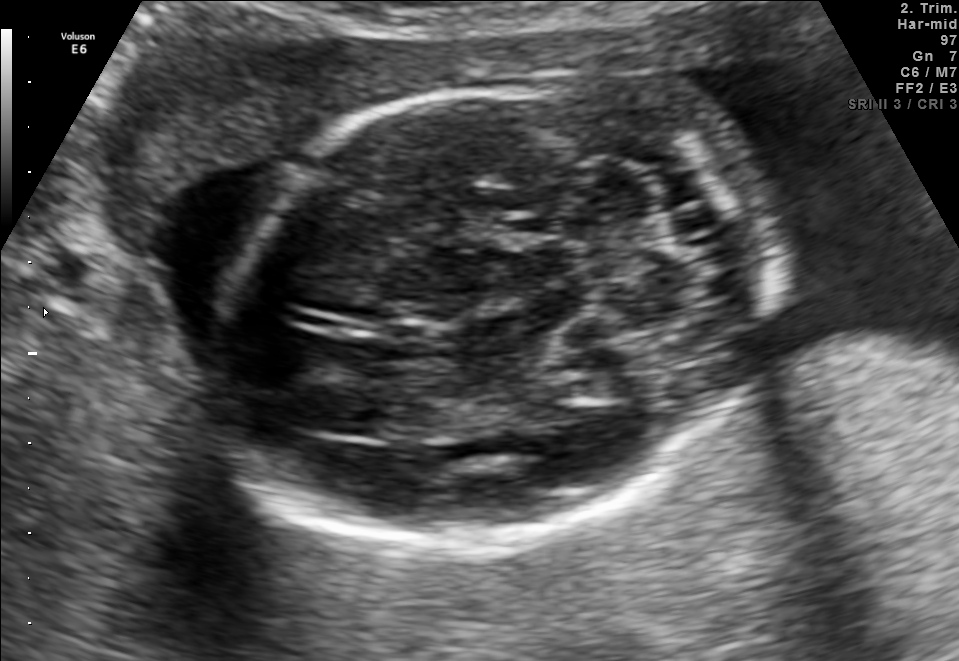
Fetal brain, trans-cerebellum plane. Locate the fetal head and, if visible, the cavum septum pellucidum (CSP) and lateral ventricle (LV). Give bounding boxes as [x1,y1,x2,y2].

Head: [205,76,778,545]